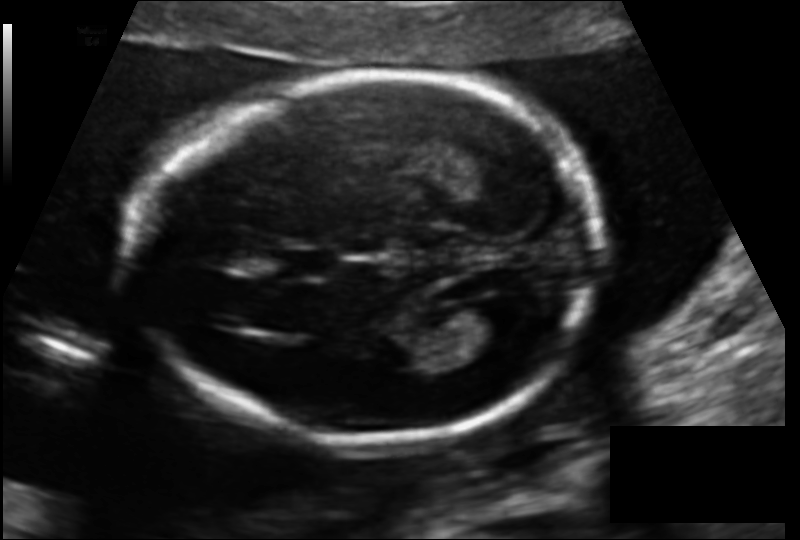
What is the fetal head circumference? Image width is 100.2 mm.

171.6 mm